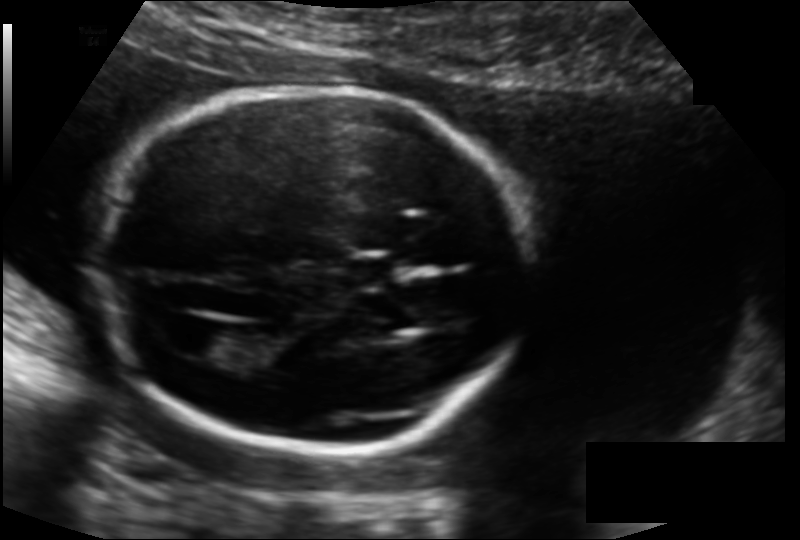
In this fetal head ultrasound, give the bounding box of the cavum septum pellucidum. Image width: 107.7 mm.

[345,255,400,287]